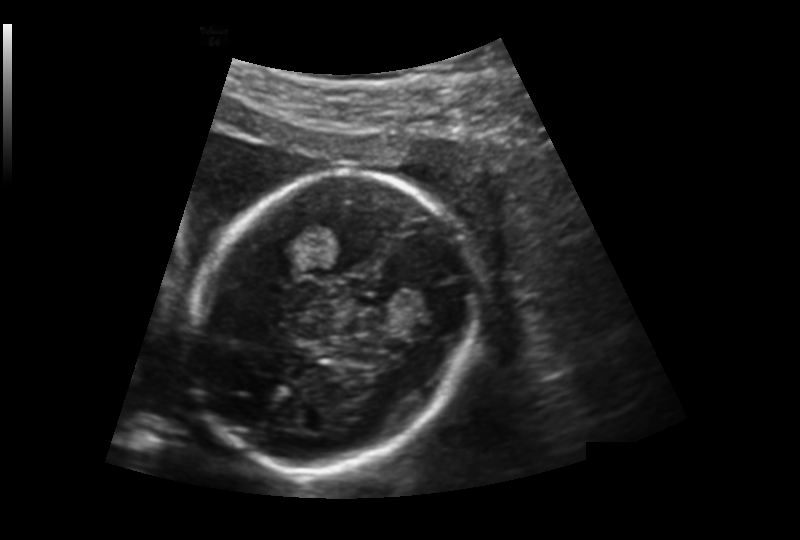
In this fetal head ultrasound, give bounding boxes for the head outline, cavum septum pellucidum (CSP), and lateral ventricle (LV), where visible. Image width: 140.4 mm.

Head: [186,171,469,467]